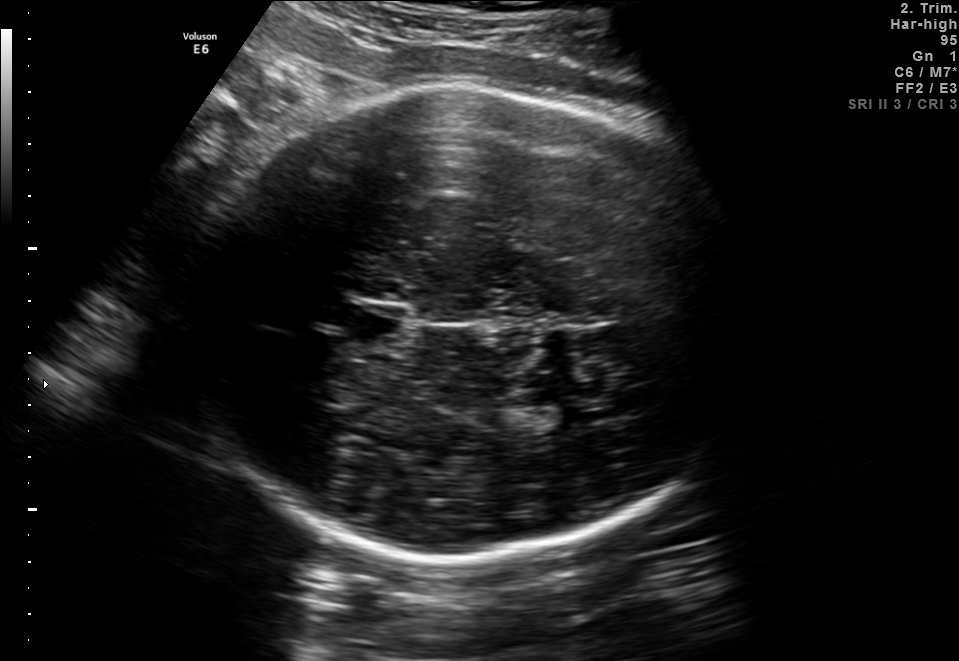
Fetal brain, trans-thalamic plane. Locate the fetal head.

Head: [196,85,747,560]